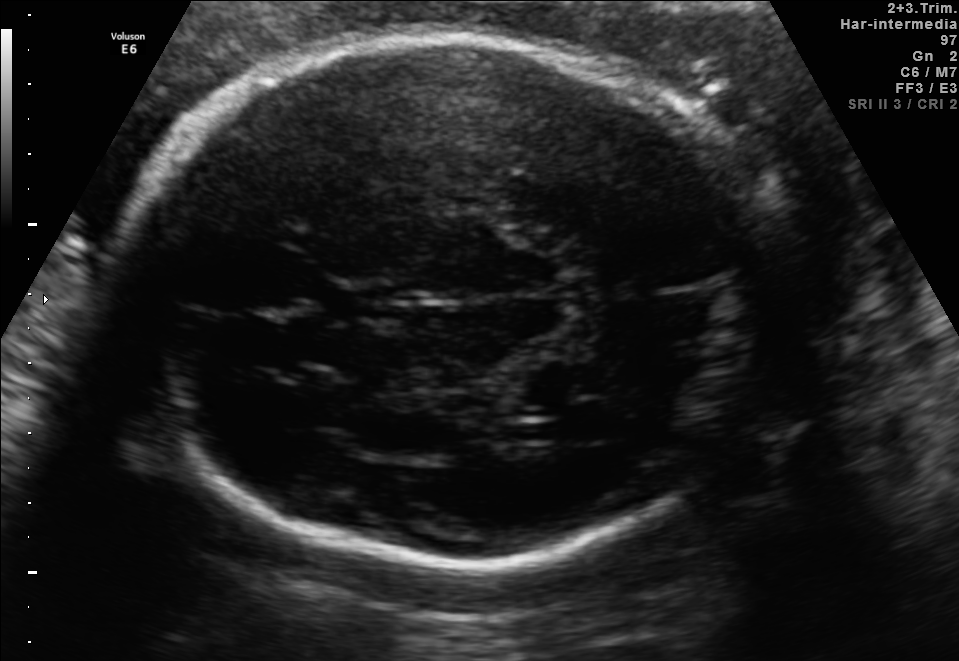
Fetal brain, trans-thalamic plane. Locate the fetal head and, if visible, the cavum septum pellucidum (CSP) and lateral ventricle (LV). Give bounding boxes as [x1,y1,x2,y2].

Head: [114,38,779,563]
CSP: [322,280,392,324]
Lateral ventricle: [529,414,585,445]